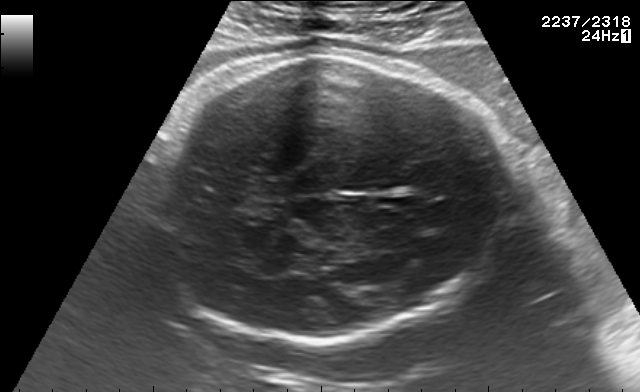
Fetal brain, trans-thalamic plane. Locate the fetal head and, if visible, the cavum septum pellucidum (CSP) and lateral ventricle (LV). Give bounding boxes as [x1,y1,x2,y2].

Head: [147,54,509,342]